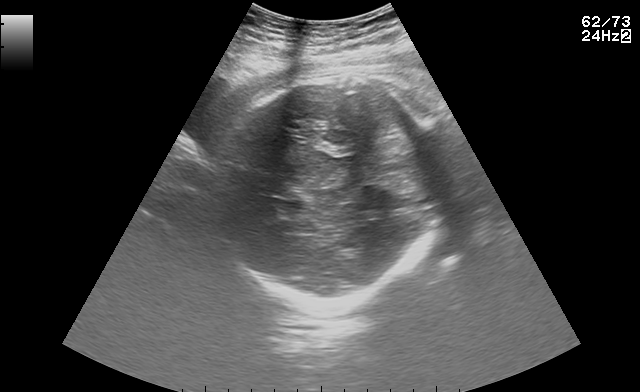
In this fetal brain, trans-thalamic plane, give bounding boxes for the head outline, cavum septum pellucidum (CSP), and lateral ventricle (LV), where visible.

Head: [213,72,442,304]